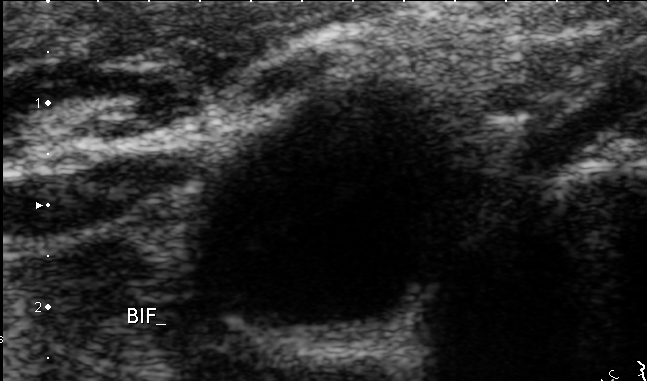
This is a 2D ultrasound frame. Does it show fetal abdomen, fetal brain, fetal femur, fetal thorax, maternal cervix, or other? If it's fetal brain and one of the three standard brain planes (trans-thalamic, trans-cerebellum, trans-ventricular), name which.

Other